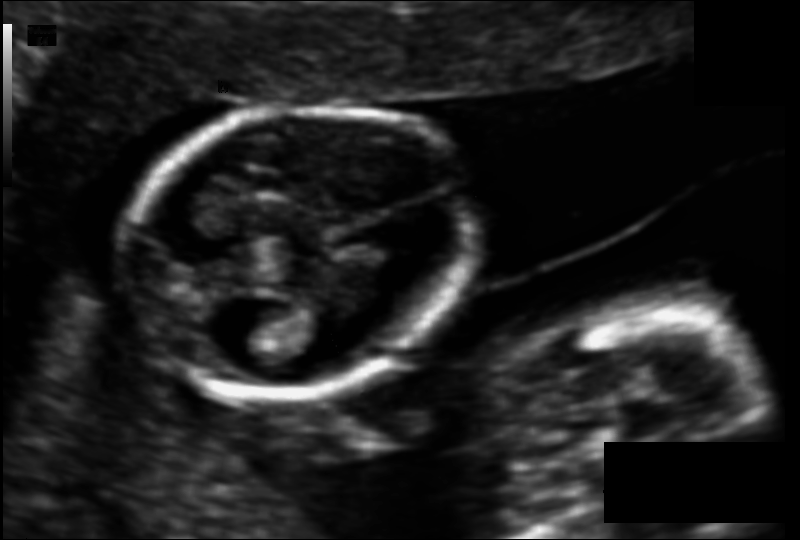
Estimate the fetal head circumference from this 2D ultrasound.

Head circumference: 99.7 mm (image width 76.3 mm).